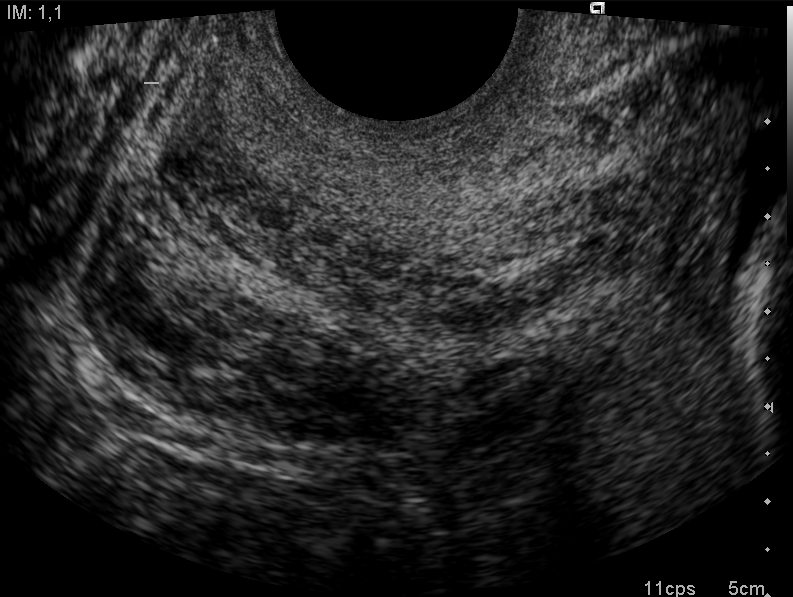
This is a 2D ultrasound frame. Does it show fetal abdomen, fetal brain, fetal femur, fetal thorax, maternal cervix, or other? If it's fetal brain and one of the three standard brain planes (trans-thalamic, trans-cerebellum, trans-ventricular), name which.

Maternal cervix